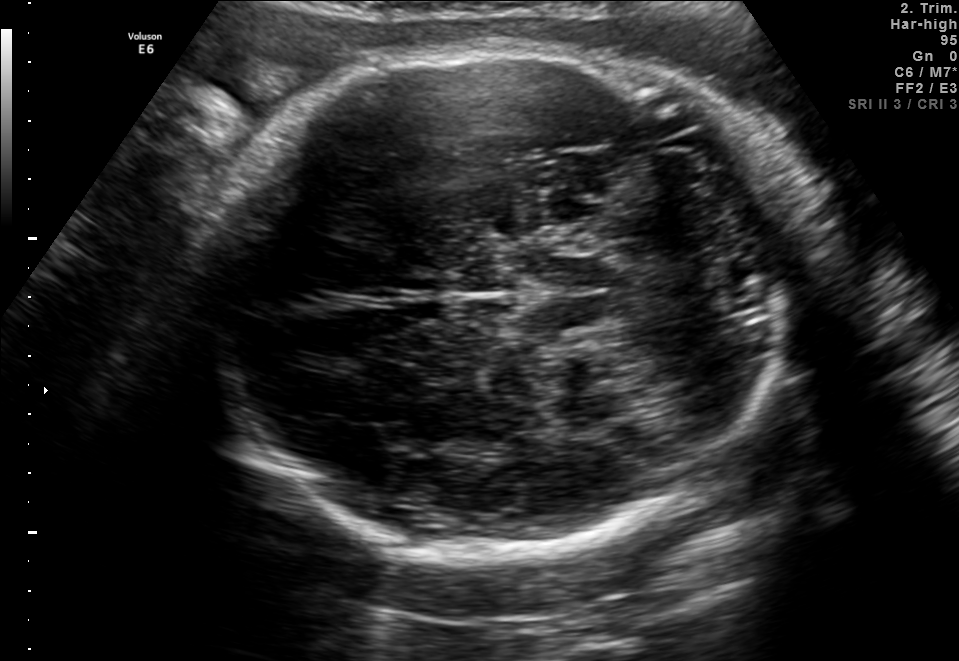
Fetal brain, trans-thalamic plane. Give [x1,y1,x2,y2] bounding boxes for each visible structure among: fetal head, CSP, LV.

Head: [204,50,785,555]